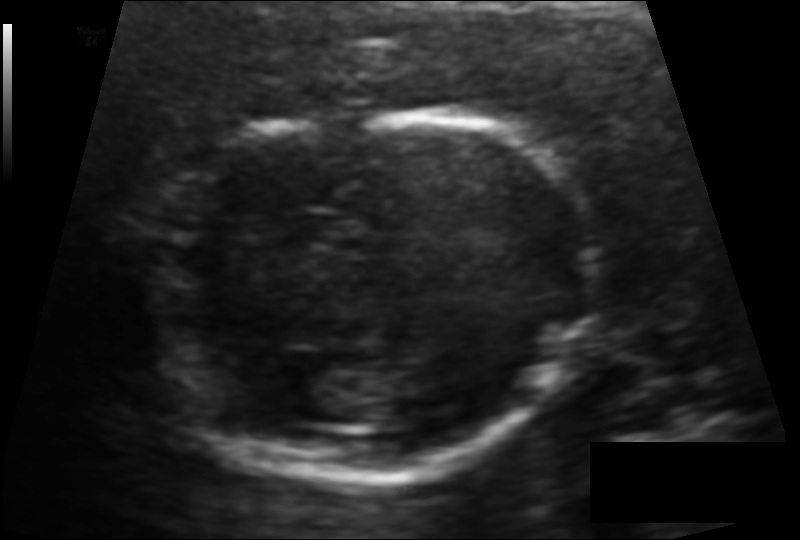
Estimate the fetal head circumference from this 2D ultrasound. Image width: 81.2 mm.

Head circumference: 132.5 mm.